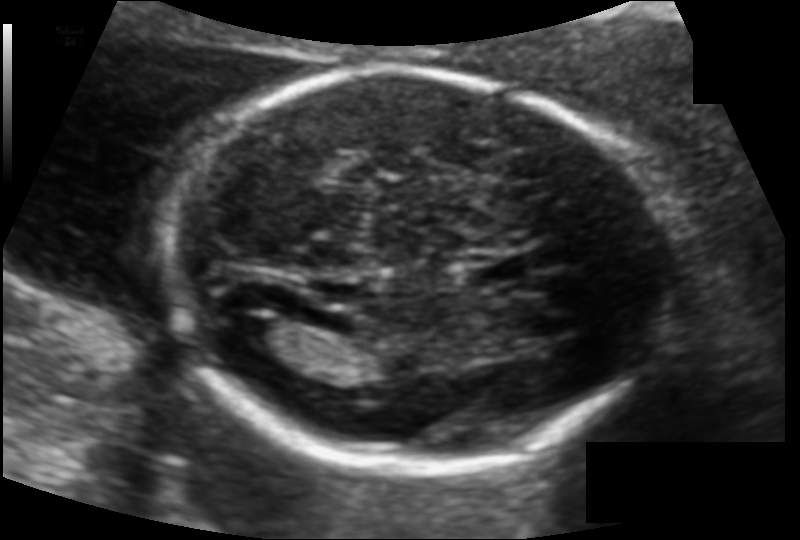
Estimate the fetal head circumference from this 2D ultrasound. Image width: 91.9 mm.

Head circumference: 167.8 mm.